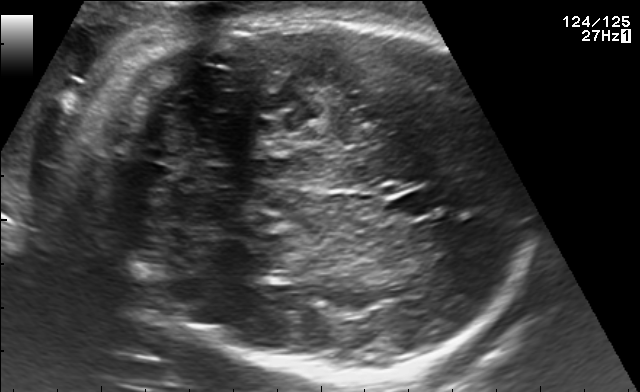
Classify this ultrasound image as one of these — fetal abdomen, fetal brain, fetal femur, fetal thorax, maternal cervix, or other. If it's fetal brain and one of the three standard brain planes (trans-thalamic, trans-cerebellum, trans-ventricular), name which.

Fetal brain (trans-cerebellum plane)